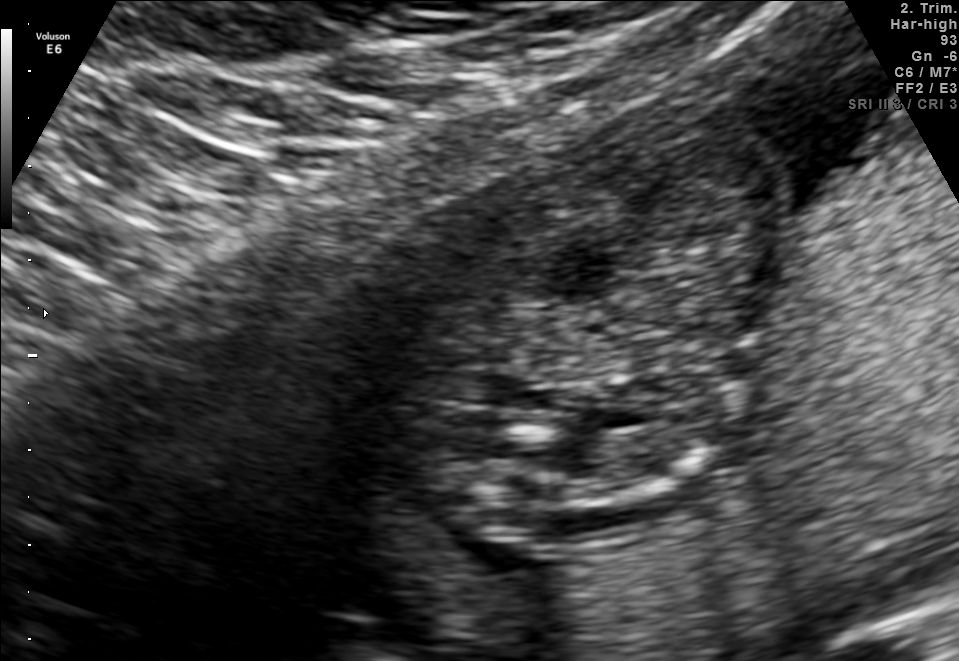
Classify this ultrasound image as one of these — fetal abdomen, fetal brain, fetal femur, fetal thorax, maternal cervix, or other. If it's fetal brain and one of the three standard brain planes (trans-thalamic, trans-cerebellum, trans-ventricular), name which.

Other